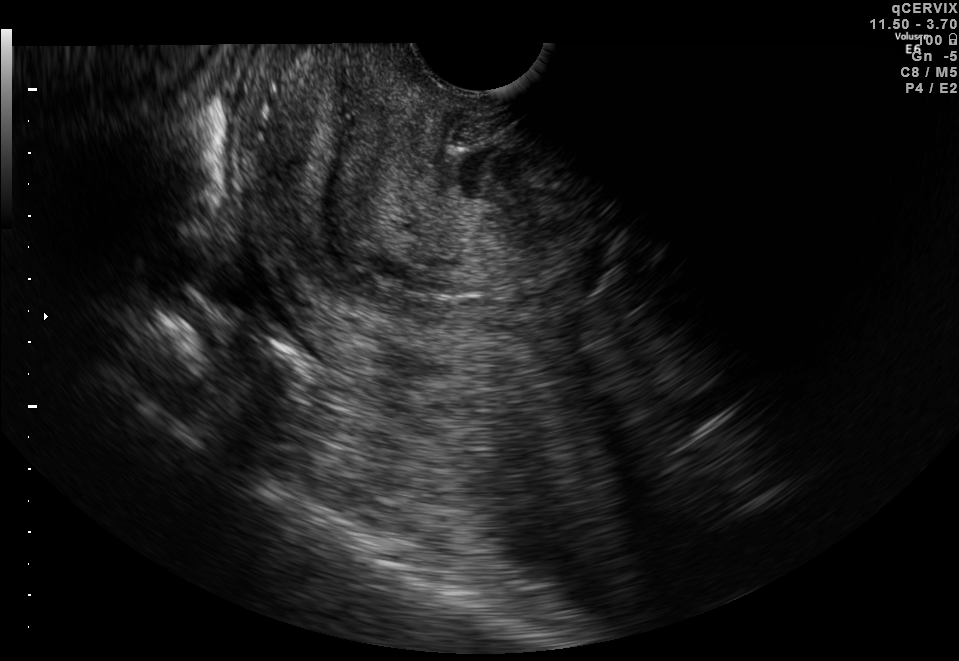
Which standard ultrasound plane is shown: fetal abdomen, fetal brain, fetal femur, fetal thorax, maternal cervix, or other? If it's fetal brain and one of the three standard brain planes (trans-thalamic, trans-cerebellum, trans-ventricular), name which.

Maternal cervix